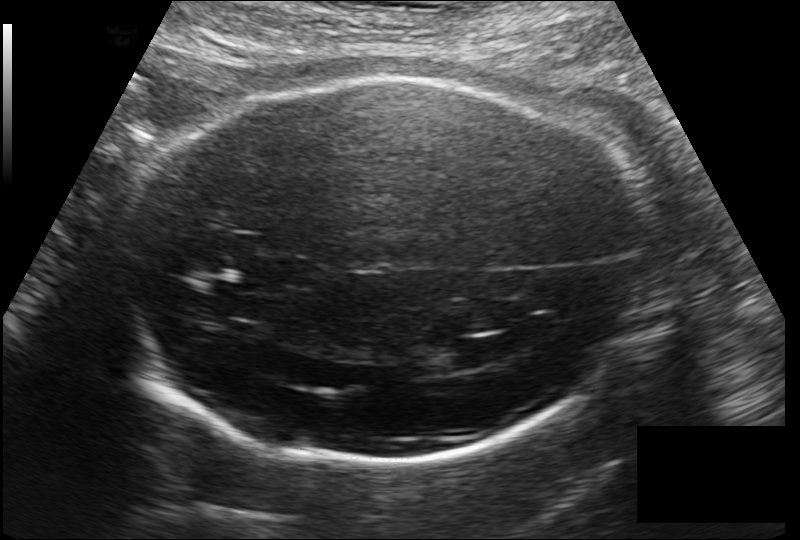
Fetal head ultrasound. Image width: 142.0 mm. Give [x1,y1,x2,y2] bounding boxes for each visible structure among: fetal head, CSP, LV.

Head: [123,78,653,464]